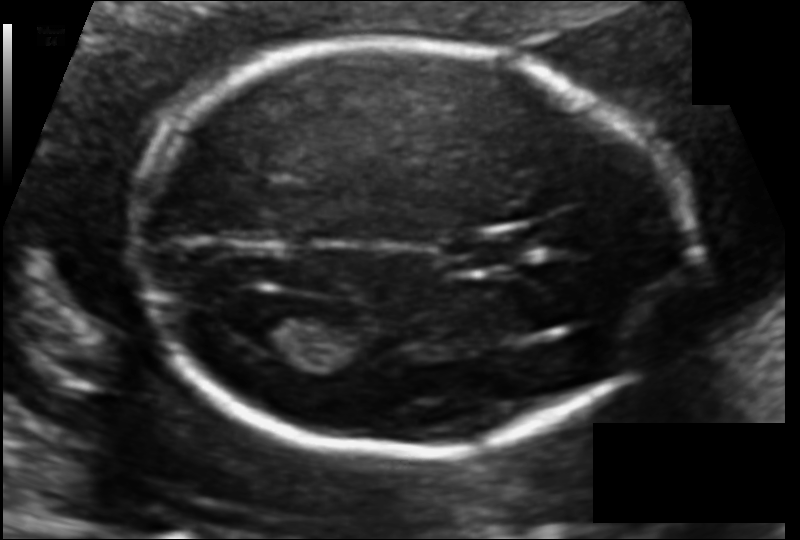
Fetal head ultrasound. Image width: 84.8 mm. Where is the cavum septum pellucidum?

CSP bounding box: [450,230,525,273]